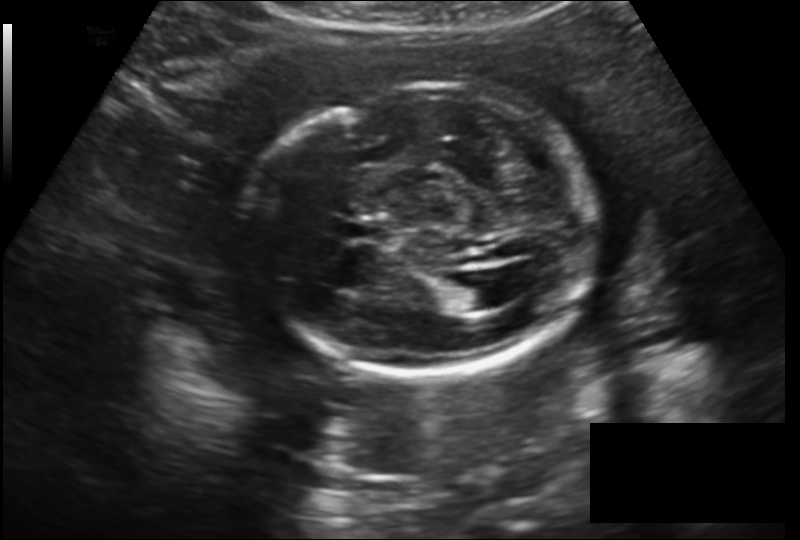
Fetal head ultrasound. Image width: 145.7 mm. Locate the fetal head and, if visible, the cavum septum pellucidum (CSP) and lateral ventricle (LV). Give bounding boxes as [x1,y1,x2,y2].

Head: [246,85,596,373]
CSP: [344,220,387,242]
Lateral ventricle: [449,278,499,312]